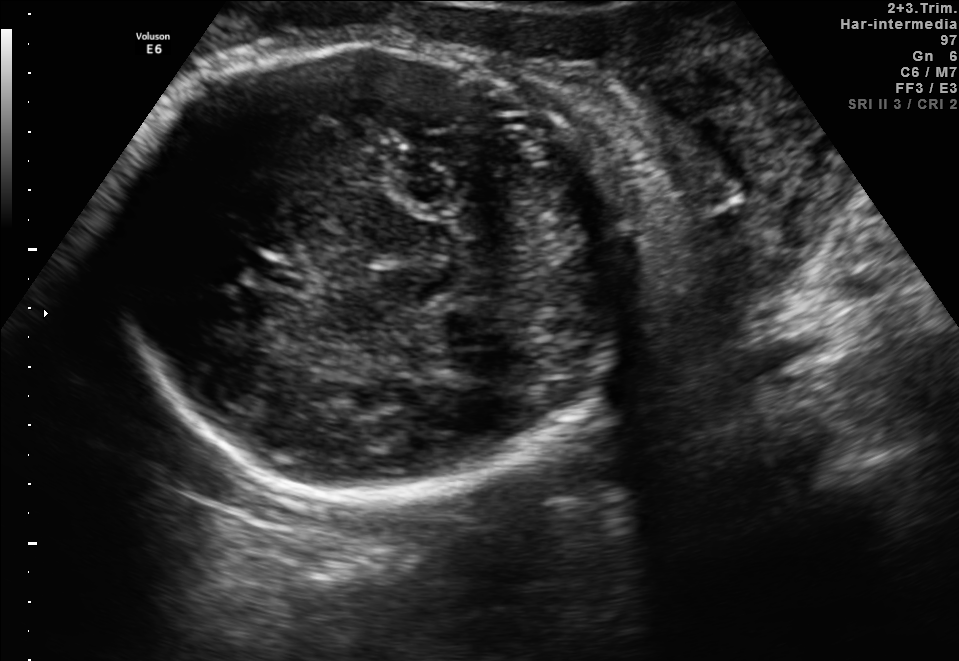
Fetal brain, trans-thalamic plane. Where is the lateral ventricle?

Lateral ventricle bounding box: [455,349,516,381]